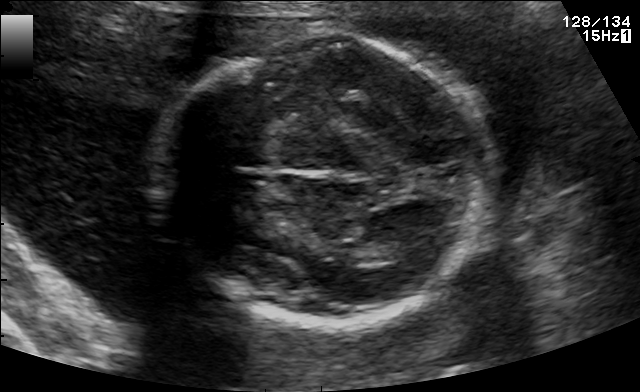
In this fetal brain, trans-thalamic plane, give the bounding box of the lateral ventricle.

[369,235,427,266]